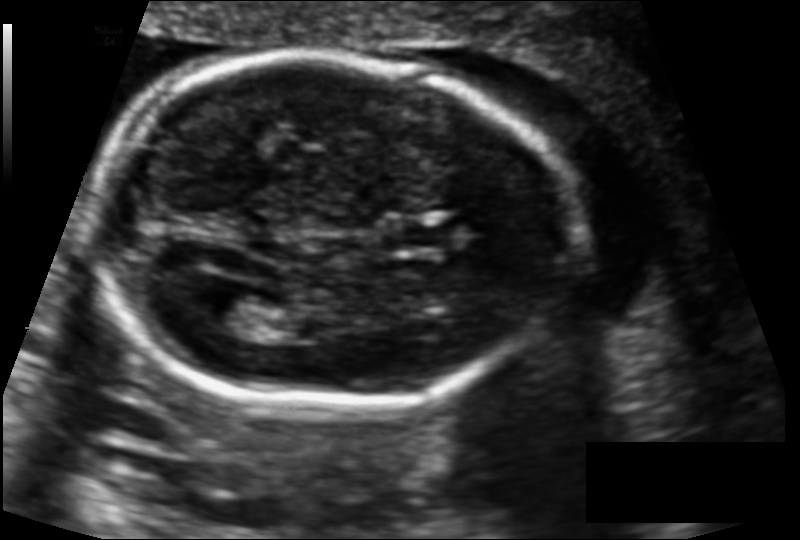
In this fetal head ultrasound, give bounding boxes for the head outline, cavum septum pellucidum (CSP), and lateral ventricle (LV), where visible. Image width: 97.4 mm.

Head: [91,55,576,407]
CSP: [382,218,452,251]
Lateral ventricle: [202,282,271,339]